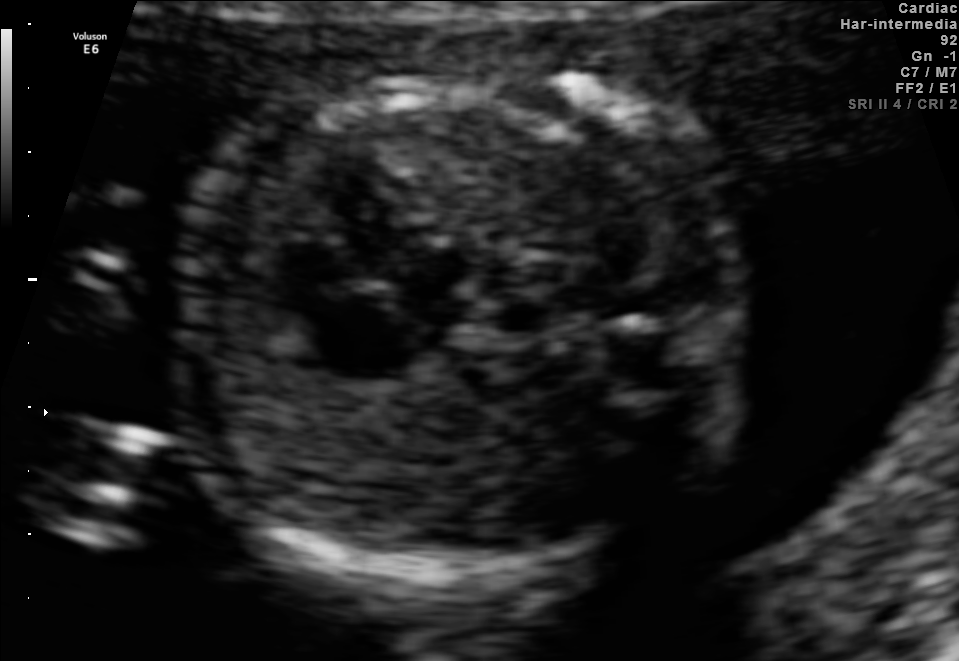
Which standard ultrasound plane is shown: fetal abdomen, fetal brain, fetal femur, fetal thorax, maternal cervix, or other? If it's fetal brain and one of the three standard brain planes (trans-thalamic, trans-cerebellum, trans-ventricular), name which.

Fetal thorax